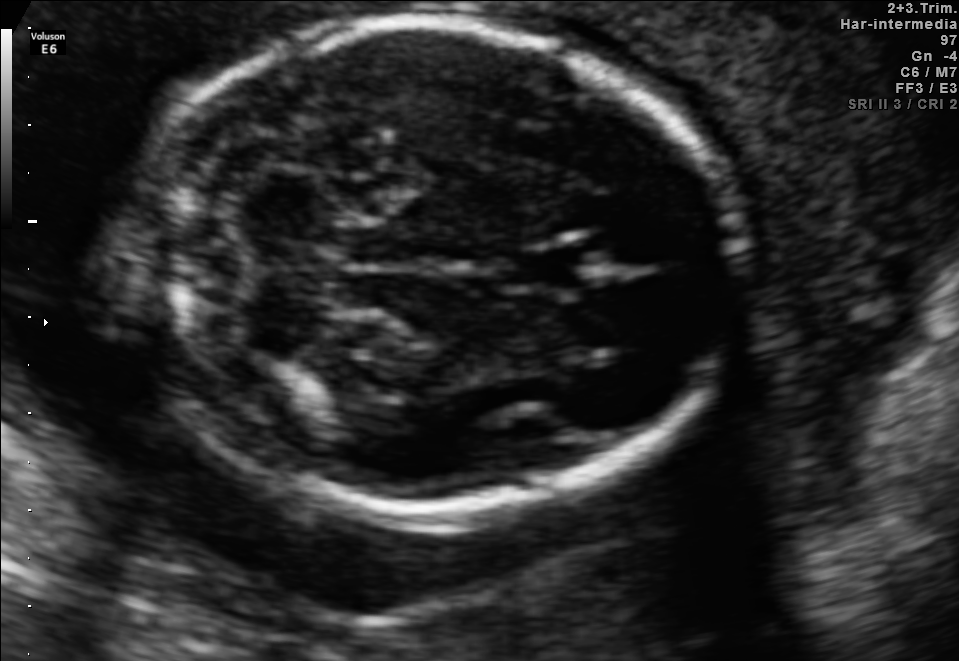
In this fetal brain, trans-cerebellum plane, give bounding boxes for the head outline, cavum septum pellucidum (CSP), and lateral ventricle (LV), where visible.

Head: [130,23,739,518]
CSP: [504,243,590,294]